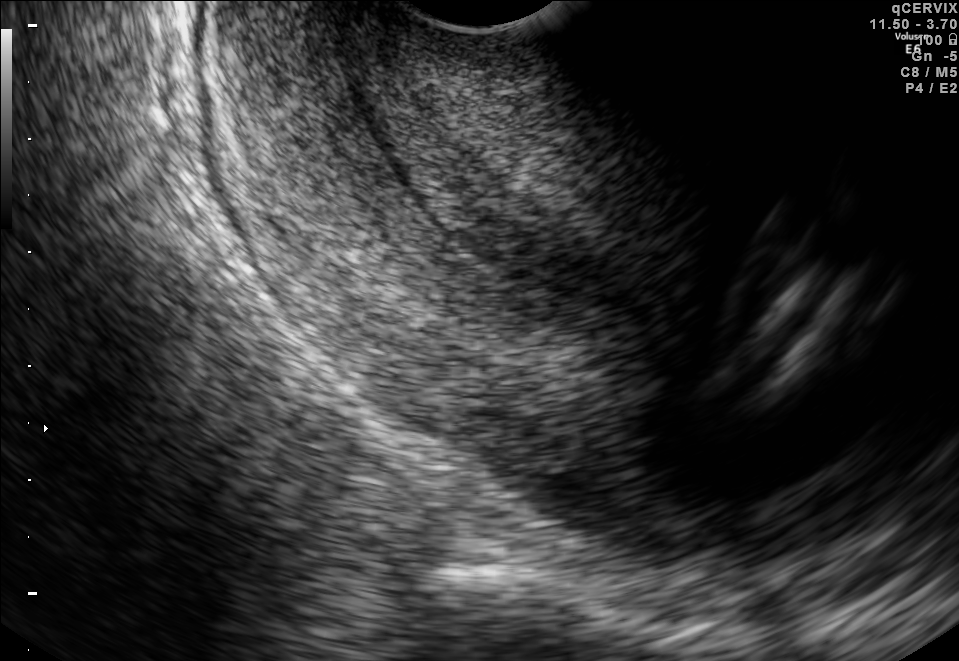
Classify this ultrasound image as one of these — fetal abdomen, fetal brain, fetal femur, fetal thorax, maternal cervix, or other. If it's fetal brain and one of the three standard brain planes (trans-thalamic, trans-cerebellum, trans-ventricular), name which.

Maternal cervix